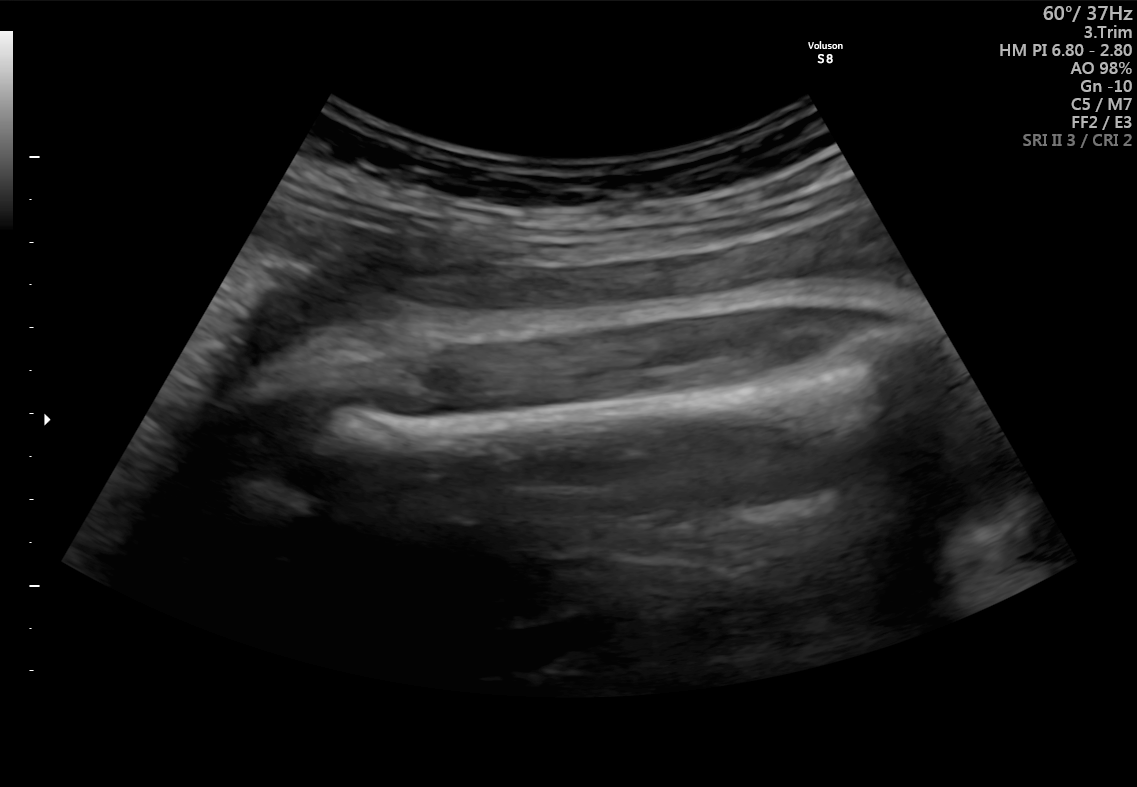
This is a 2D ultrasound frame. Does it show fetal abdomen, fetal brain, fetal femur, fetal thorax, maternal cervix, or other? If it's fetal brain and one of the three standard brain planes (trans-thalamic, trans-cerebellum, trans-ventricular), name which.

Fetal femur